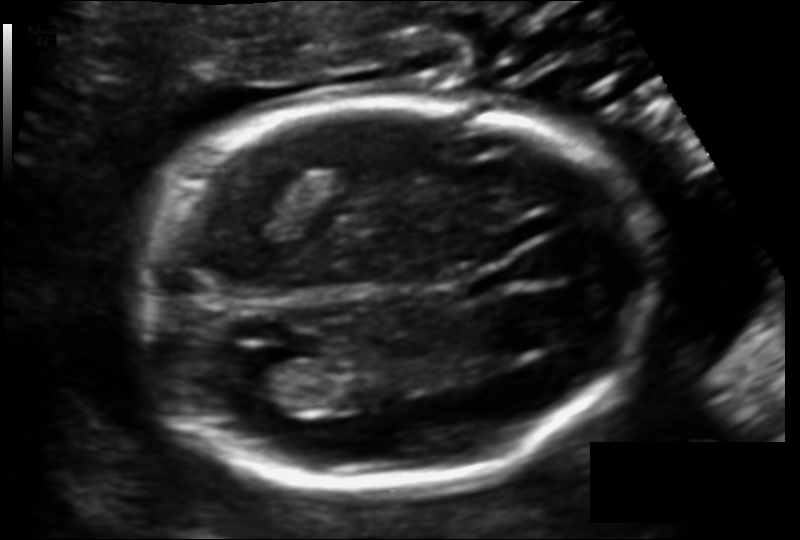
Estimate the fetal head circumference from this 2D ultrasound.

Head circumference: 180.5 mm (image width 97.3 mm).